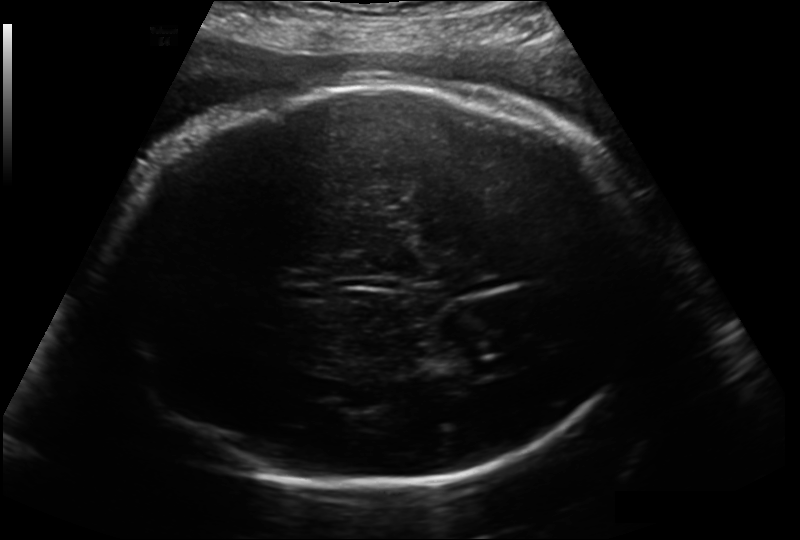
Estimate the fetal head circumference from this 2D ultrasound. Image width: 171.3 mm.

Head circumference: 317.6 mm.